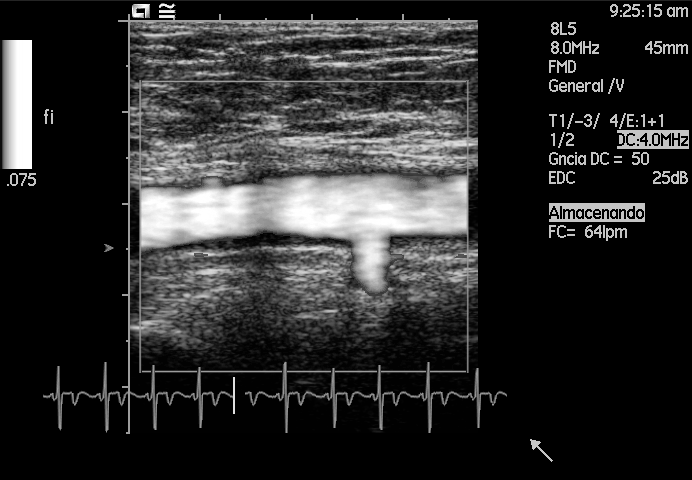
Which standard ultrasound plane is shown: fetal abdomen, fetal brain, fetal femur, fetal thorax, maternal cervix, or other? If it's fetal brain and one of the three standard brain planes (trans-thalamic, trans-cerebellum, trans-ventricular), name which.

Other